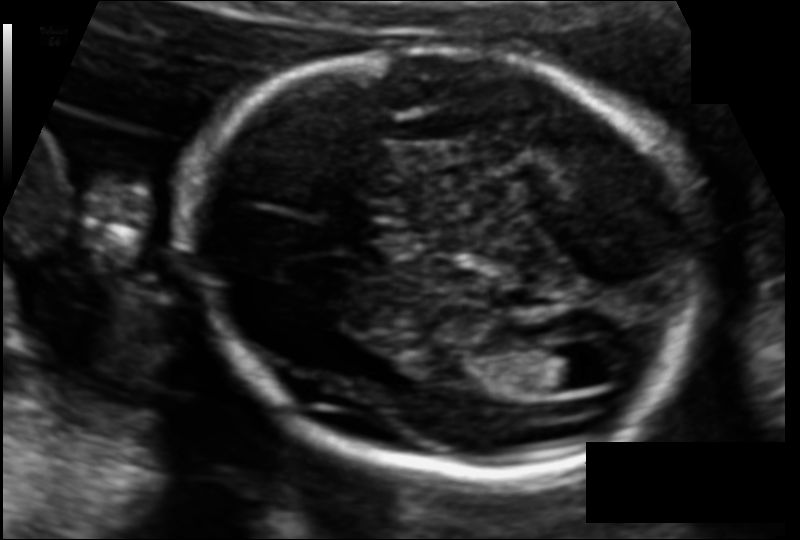
Fetal head ultrasound. Image width: 87.7 mm. Locate the fetal head and, if visible, the cavum septum pellucidum (CSP) and lateral ventricle (LV). Give bounding boxes as [x1,y1,x2,y2].

Head: [191,46,707,478]
Lateral ventricle: [522,345,590,393]